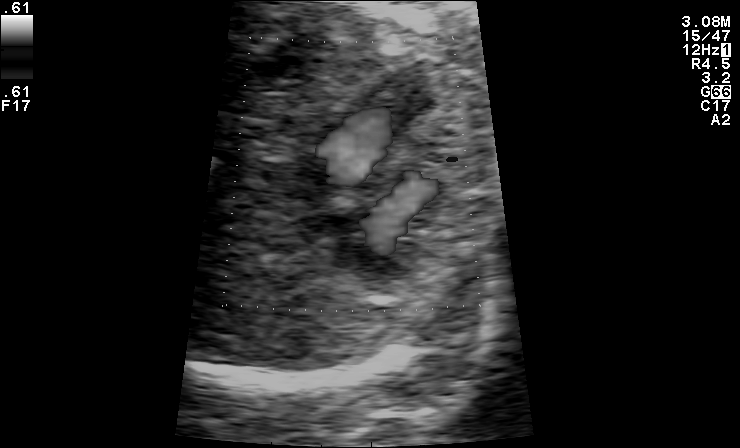
Classify this ultrasound image as one of these — fetal abdomen, fetal brain, fetal femur, fetal thorax, maternal cervix, or other. If it's fetal brain and one of the three standard brain planes (trans-thalamic, trans-cerebellum, trans-ventricular), name which.

Other